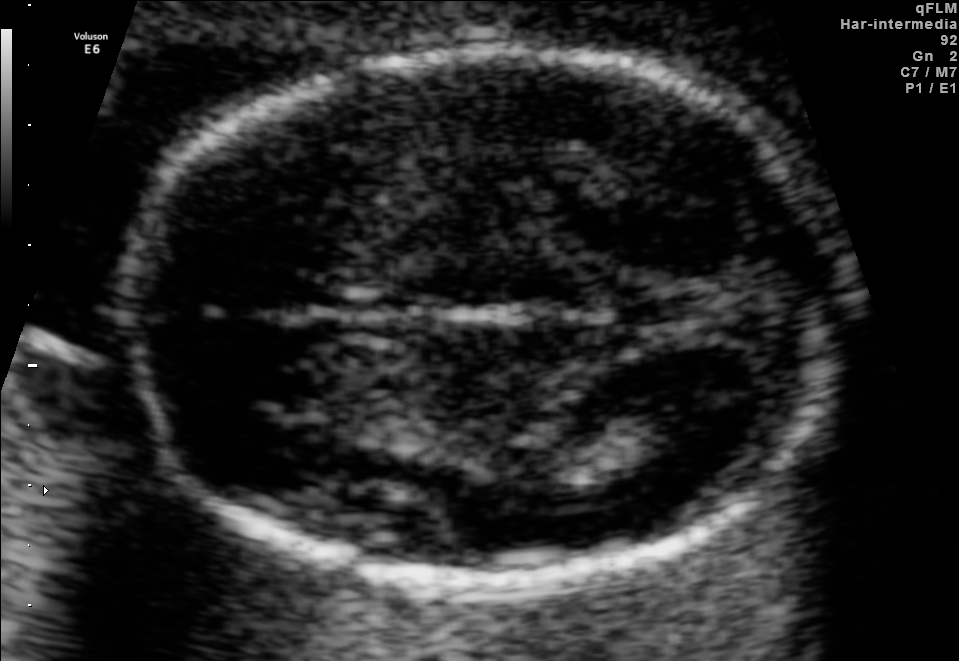
In this fetal brain, trans-thalamic plane, give bounding boxes for the head outline, cavum septum pellucidum (CSP), and lateral ventricle (LV), where visible.

Head: [124,52,841,577]